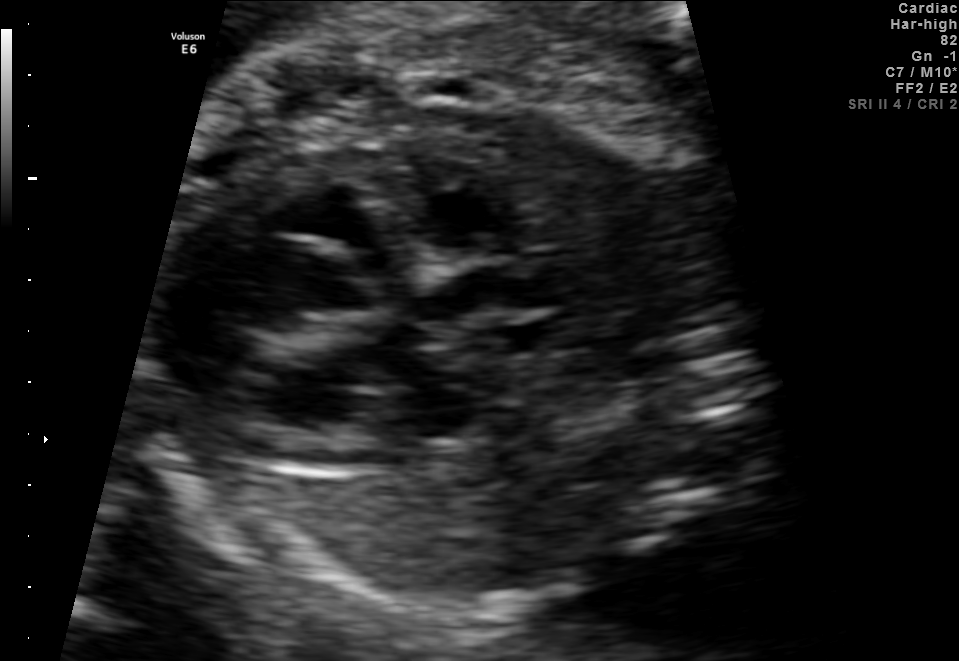
Identify the standard plane in this ultrasound image: fetal abdomen, fetal brain, fetal femur, fetal thorax, maternal cervix, or other. If it's fetal brain and one of the three standard brain planes (trans-thalamic, trans-cerebellum, trans-ventricular), name which.

Fetal thorax